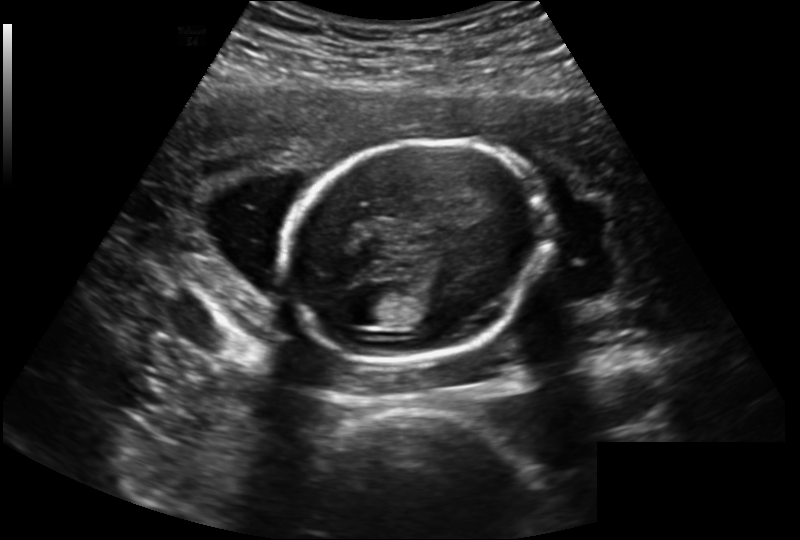
What is the fetal head circumference? Image width is 161.7 mm.

160.0 mm